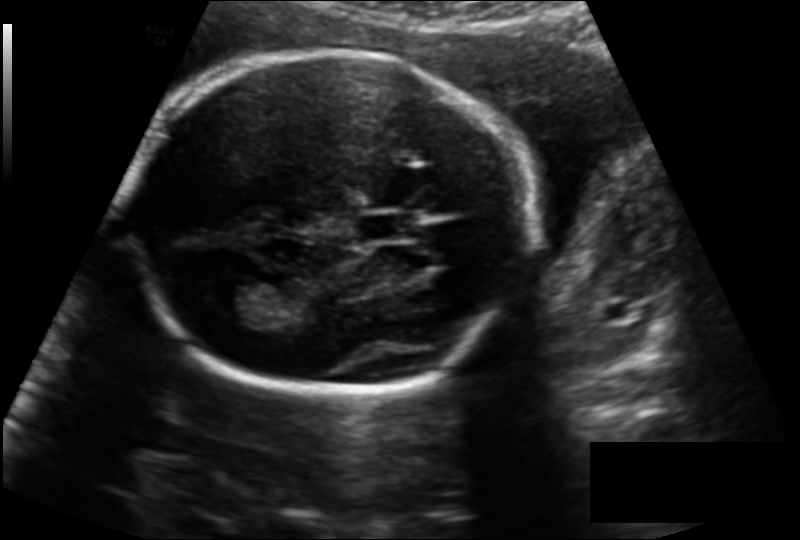
In this fetal head ultrasound, give bounding boxes for the head outline, cavum septum pellucidum (CSP), and lateral ventricle (LV), where visible. Image width: 122.1 mm.

Head: [128,51,529,395]
CSP: [356,210,415,245]
Lateral ventricle: [201,269,264,323]